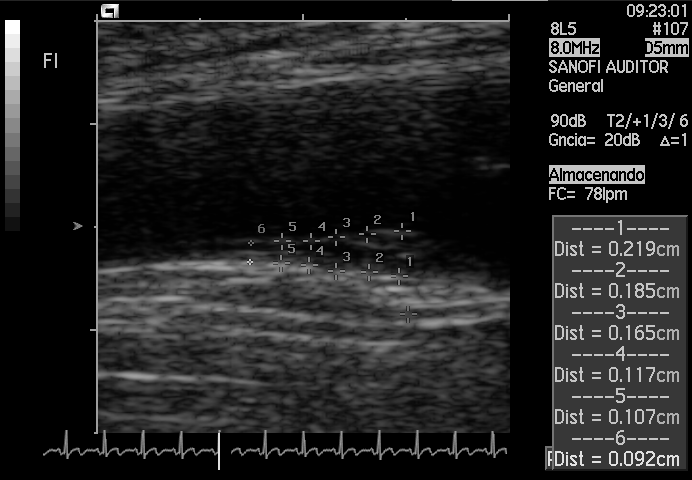
Identify the standard plane in this ultrasound image: fetal abdomen, fetal brain, fetal femur, fetal thorax, maternal cervix, or other. If it's fetal brain and one of the three standard brain planes (trans-thalamic, trans-cerebellum, trans-ventricular), name which.

Other